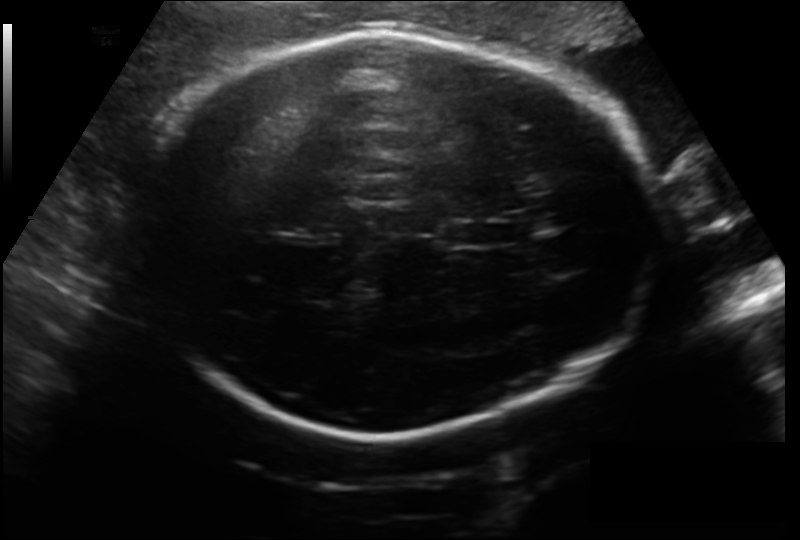
From this fetal ultrasound, estimate the head circumference (image width 158.8 mm).

Head circumference: 290.8 mm.